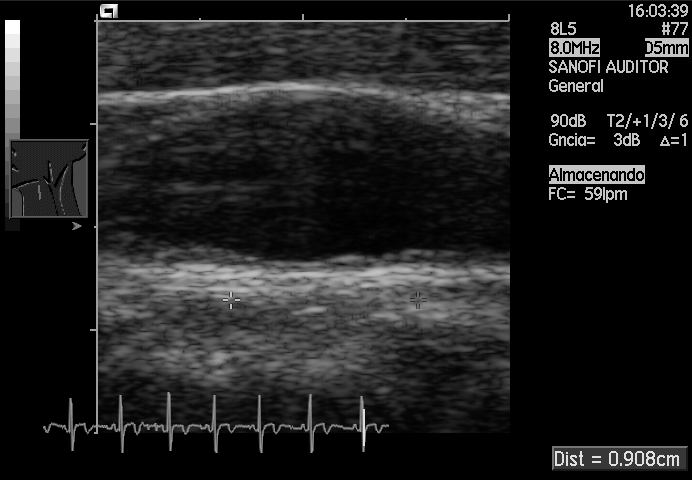
Classify this ultrasound image as one of these — fetal abdomen, fetal brain, fetal femur, fetal thorax, maternal cervix, or other. If it's fetal brain and one of the three standard brain planes (trans-thalamic, trans-cerebellum, trans-ventricular), name which.

Other